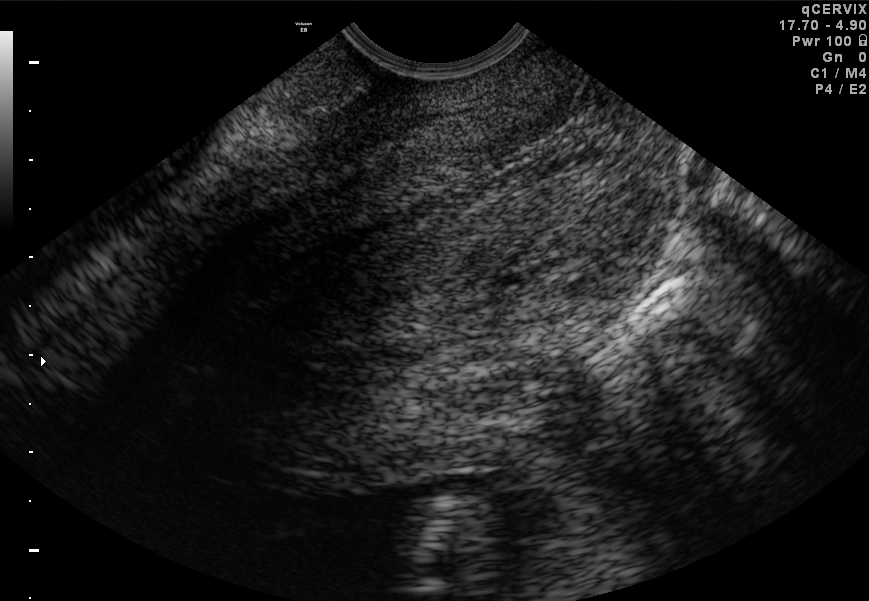
This is a 2D ultrasound frame. Does it show fetal abdomen, fetal brain, fetal femur, fetal thorax, maternal cervix, or other? If it's fetal brain and one of the three standard brain planes (trans-thalamic, trans-cerebellum, trans-ventricular), name which.

Maternal cervix